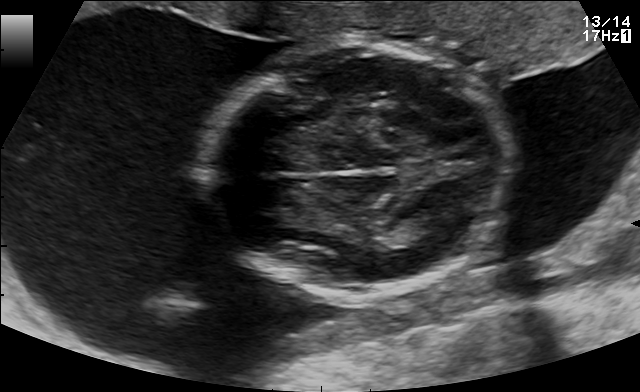
Fetal brain, trans-thalamic plane. Locate the fetal head.

Head: [205,45,509,297]